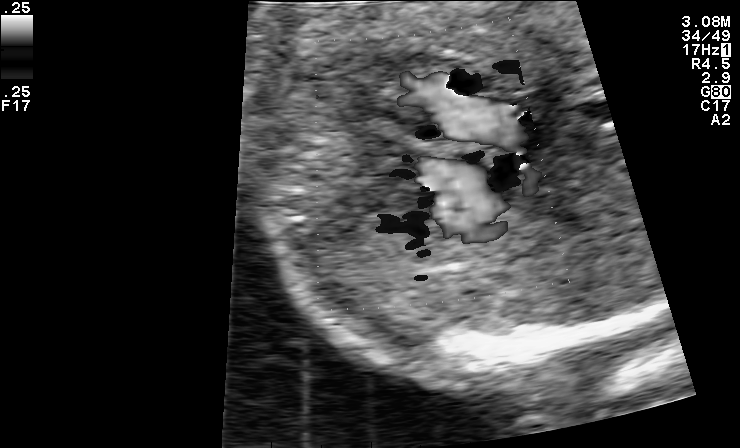
This is a 2D ultrasound frame. Does it show fetal abdomen, fetal brain, fetal femur, fetal thorax, maternal cervix, or other? If it's fetal brain and one of the three standard brain planes (trans-thalamic, trans-cerebellum, trans-ventricular), name which.

Other